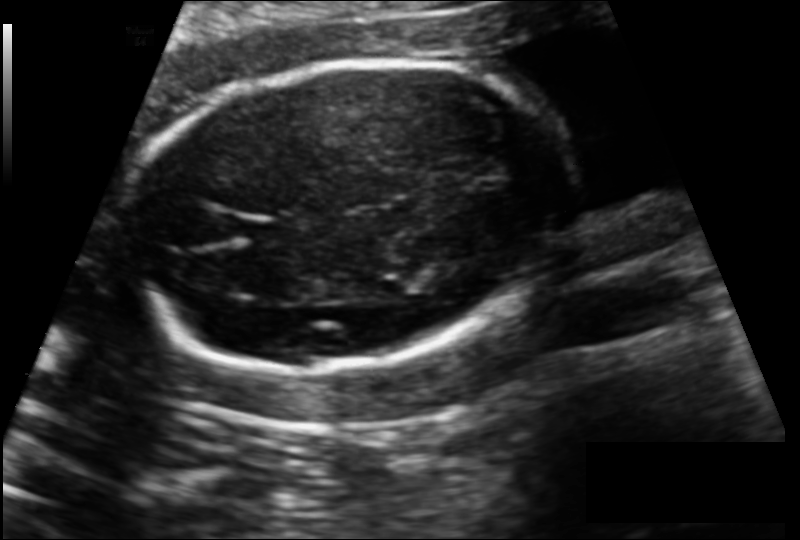
Estimate the fetal head circumference from this 2D ultrasound. Image width: 111.1 mm.

Head circumference: 166.2 mm.